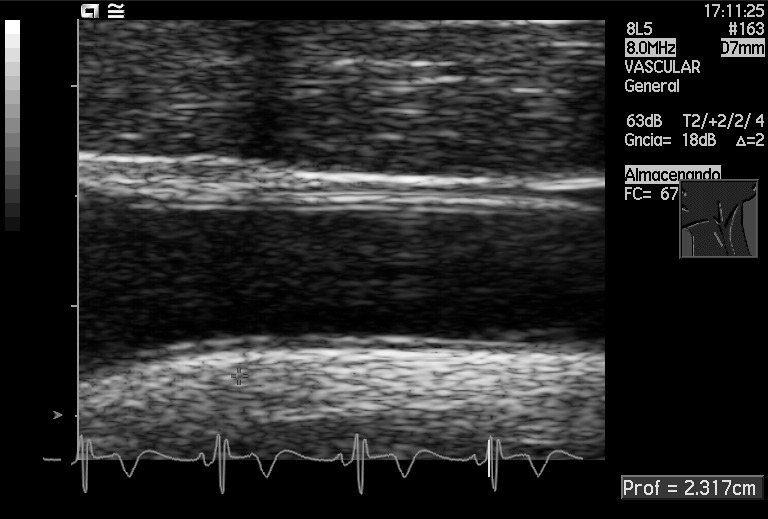
Classify this ultrasound image as one of these — fetal abdomen, fetal brain, fetal femur, fetal thorax, maternal cervix, or other. If it's fetal brain and one of the three standard brain planes (trans-thalamic, trans-cerebellum, trans-ventricular), name which.

Other